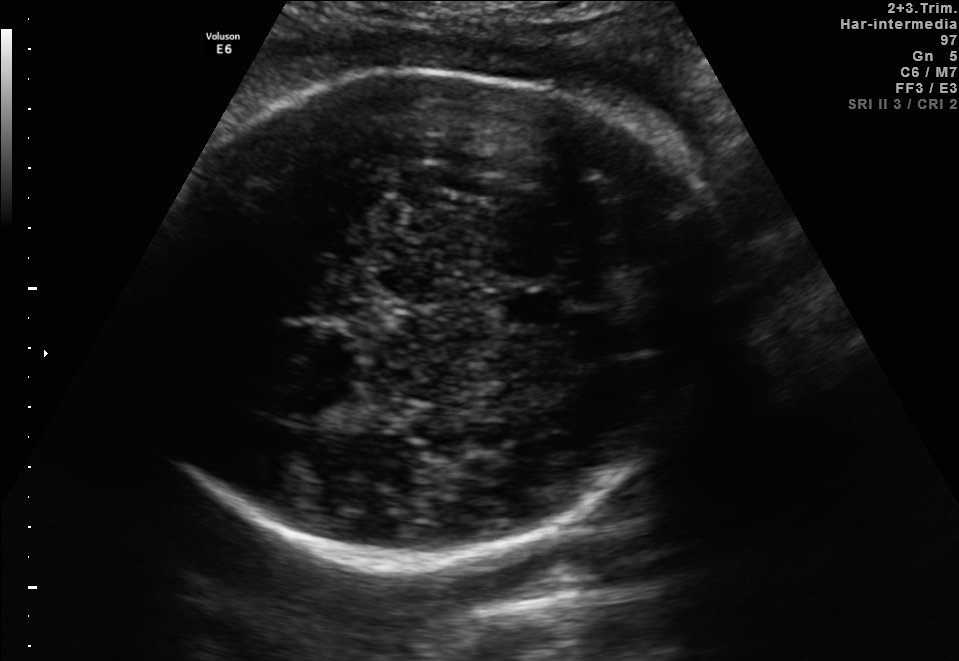
Fetal brain, trans-thalamic plane. Locate the cavum septum pellucidum.

CSP: [497,286,564,330]